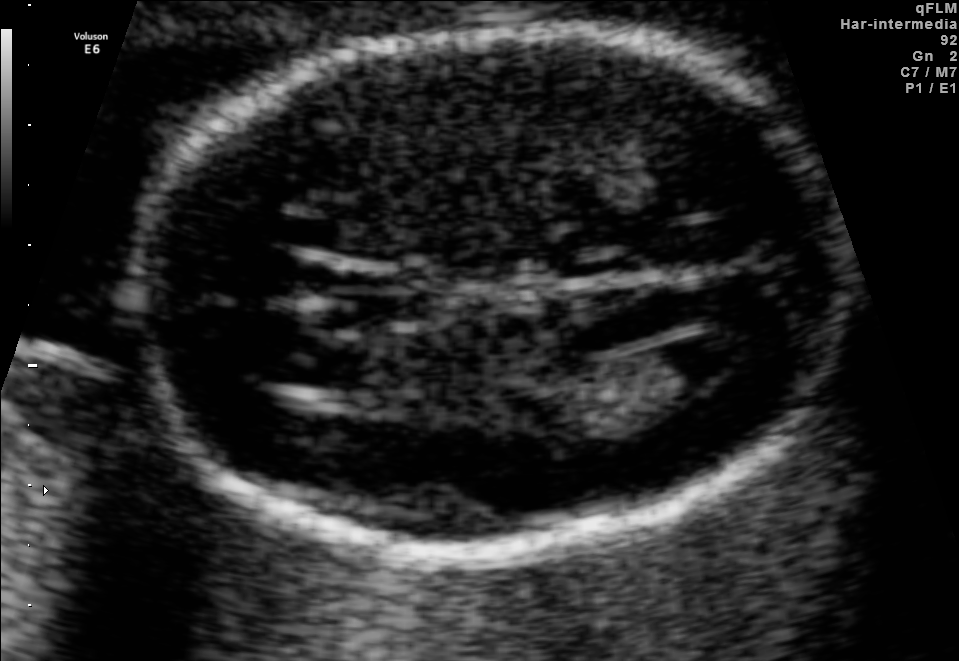
Fetal brain, trans-ventricular plane. Locate the fetal head and, if visible, the cavum septum pellucidum (CSP) and lateral ventricle (LV). Give bounding boxes as [x1,y1,x2,y2].

Head: [131,22,840,559]
CSP: [314,272,442,324]
Lateral ventricle: [643,323,755,406]